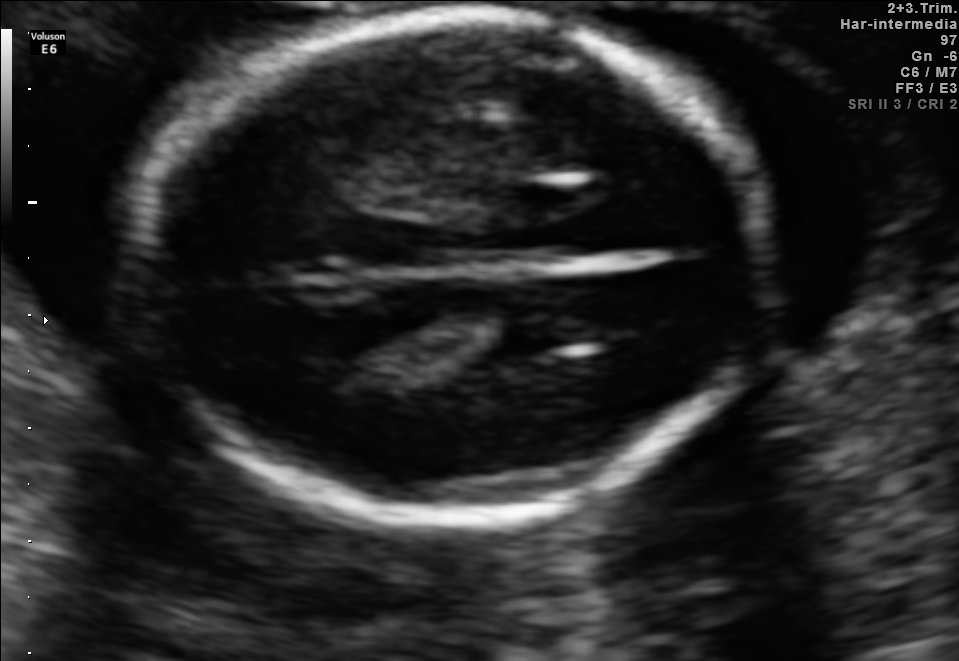
Classify this ultrasound image as one of these — fetal abdomen, fetal brain, fetal femur, fetal thorax, maternal cervix, or other. If it's fetal brain and one of the three standard brain planes (trans-thalamic, trans-cerebellum, trans-ventricular), name which.

Fetal brain (trans-thalamic plane)